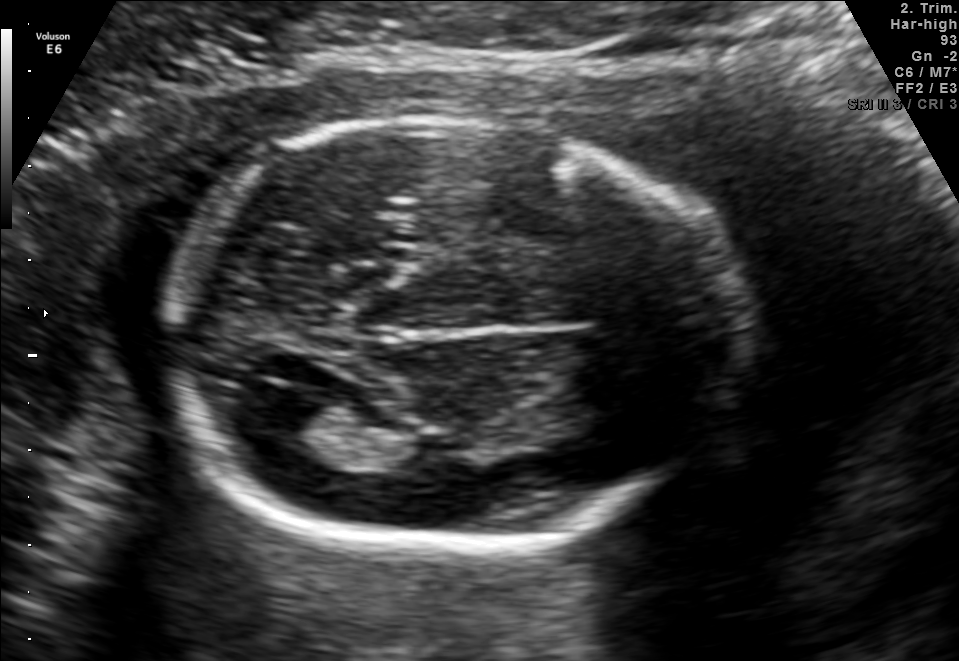
Which standard ultrasound plane is shown: fetal abdomen, fetal brain, fetal femur, fetal thorax, maternal cervix, or other? If it's fetal brain and one of the three standard brain planes (trans-thalamic, trans-cerebellum, trans-ventricular), name which.

Fetal brain (trans-ventricular plane)